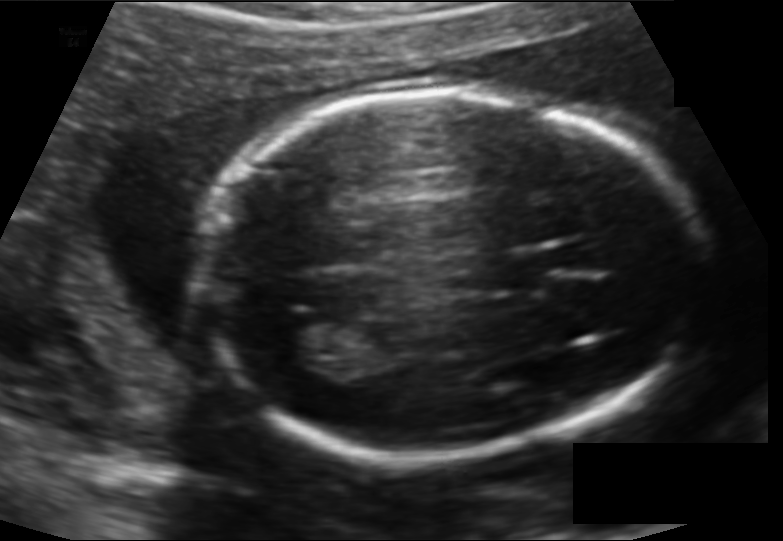
Measure the fetal head circumference shown in this ultrasound image. Image width: 100.2 mm.

Head circumference: 182.9 mm.